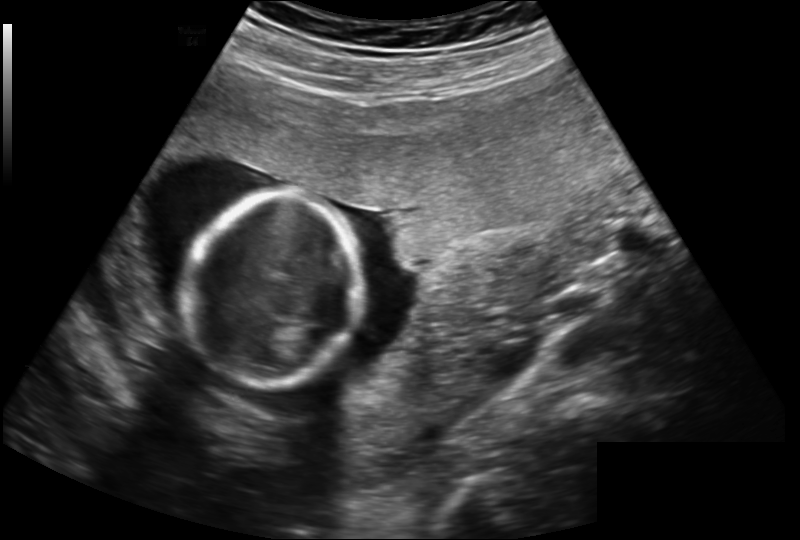
Estimate the fetal head circumference from this 2D ultrasound.

Head circumference: 120.1 mm (image width 161.5 mm).